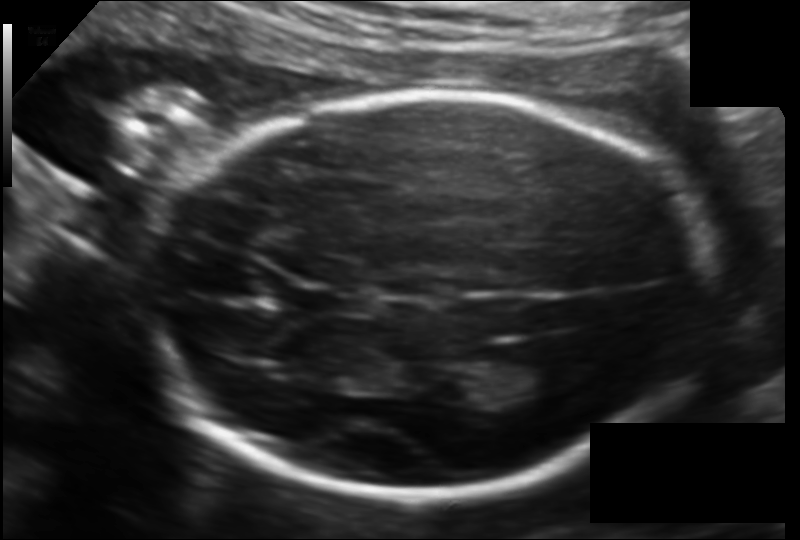
Measure the fetal head circumference shown in this ultrasound image. Image width: 103.8 mm.

Head circumference: 200.5 mm.